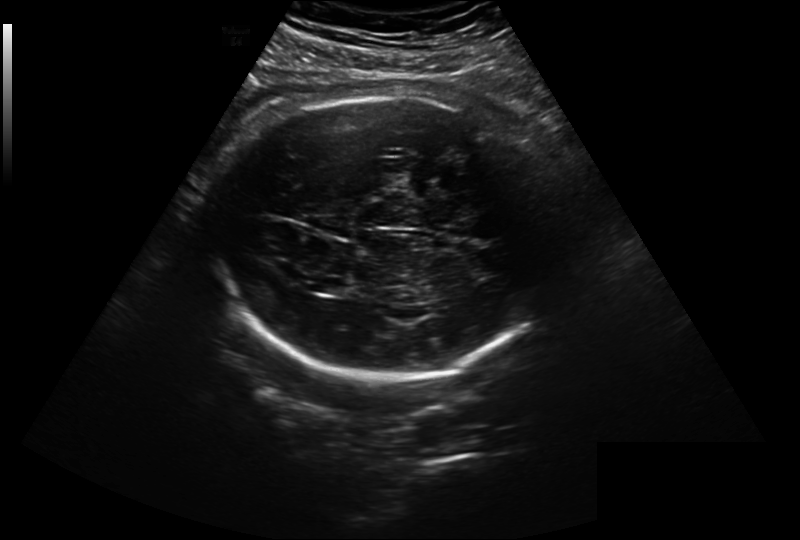
Estimate the fetal head circumference from this 2D ultrasound.

Head circumference: 315.3 mm (image width 239.2 mm).